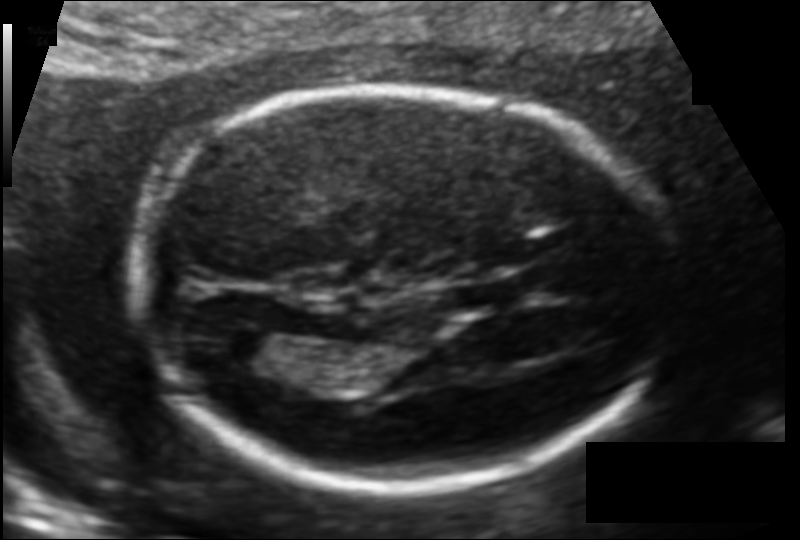
Estimate the fetal head circumference from this 2D ultrasound. Image width: 87.0 mm.

Head circumference: 166.4 mm.